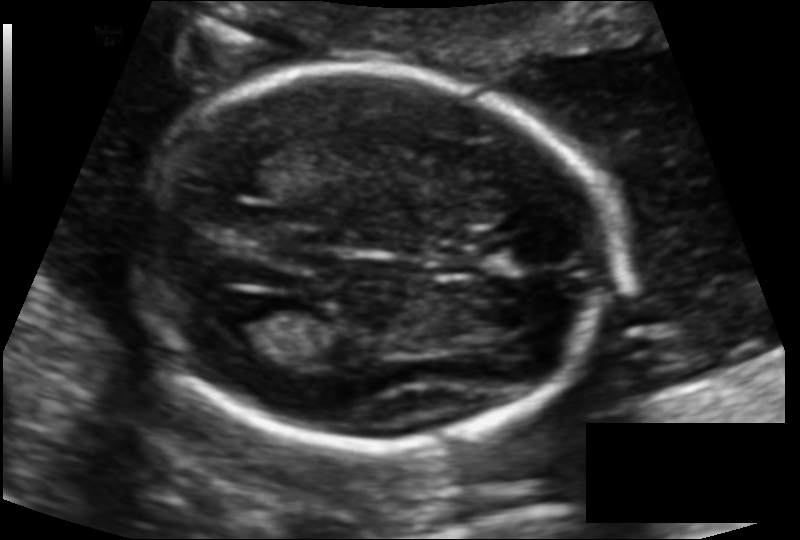
Measure the fetal head circumference shown in this ultrasound image. Image width: 93.4 mm.

Head circumference: 166.7 mm.